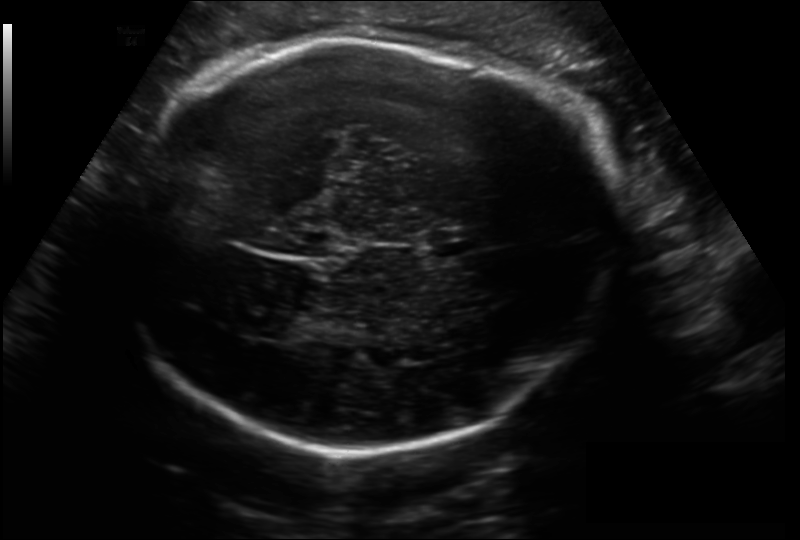
Fetal head ultrasound. Image width: 164.9 mm. Give [x1,y1,x2,y2] bounding boxes for each visible structure among: fetal head, CSP, LV.

Head: [109,40,619,453]
CSP: [427,225,480,259]
Lateral ventricle: [224,300,292,341]